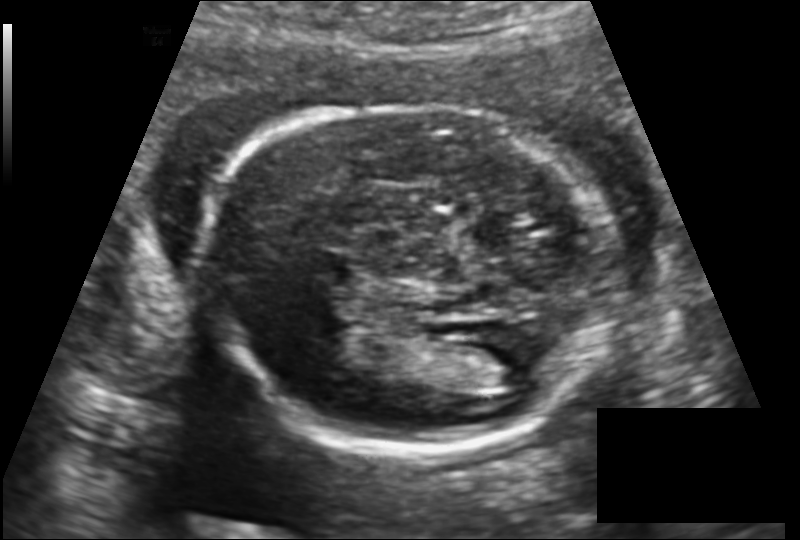
Fetal head ultrasound. Image width: 111.5 mm. Where is the fetal head?

Head bounding box: [204,105,616,452]